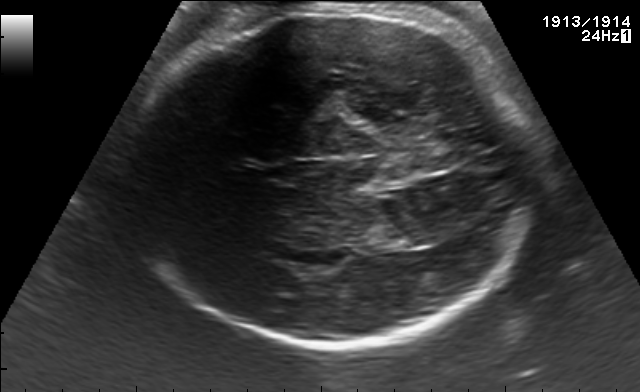
This is a 2D ultrasound frame. Does it show fetal abdomen, fetal brain, fetal femur, fetal thorax, maternal cervix, or other? If it's fetal brain and one of the three standard brain planes (trans-thalamic, trans-cerebellum, trans-ventricular), name which.

Fetal brain (trans-thalamic plane)